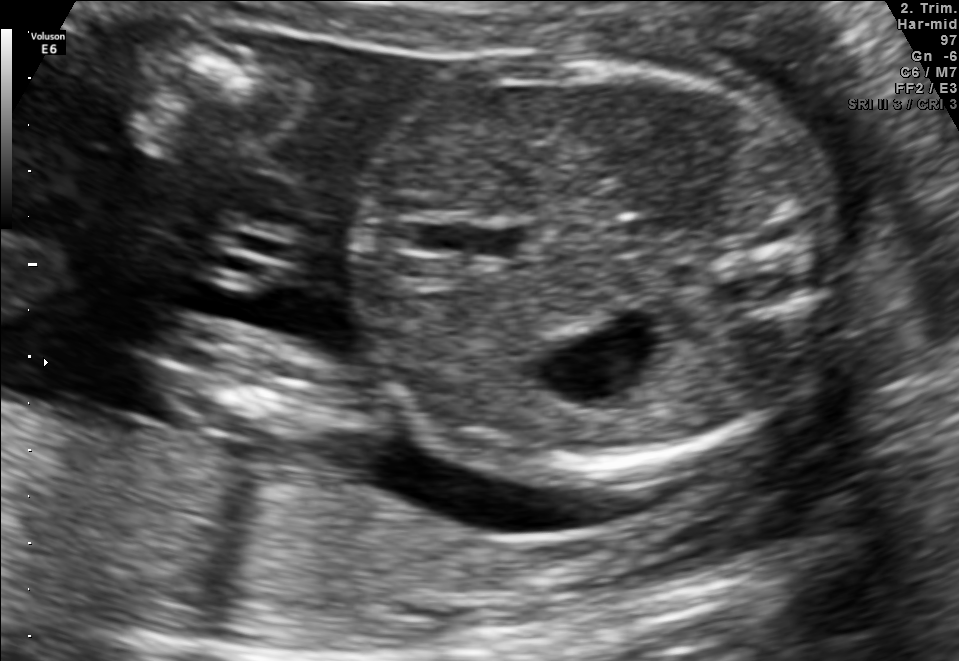
Identify the standard plane in this ultrasound image: fetal abdomen, fetal brain, fetal femur, fetal thorax, maternal cervix, or other. If it's fetal brain and one of the three standard brain planes (trans-thalamic, trans-cerebellum, trans-ventricular), name which.

Fetal abdomen